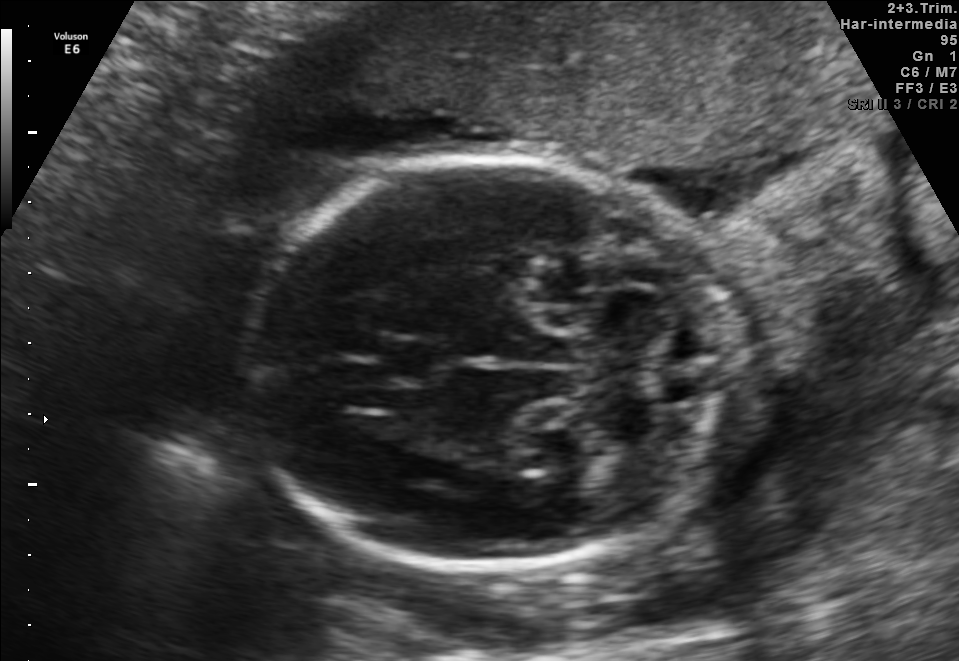
Fetal brain, trans-cerebellum plane. Locate the cavum septum pellucidum.

CSP: [380,336,442,383]